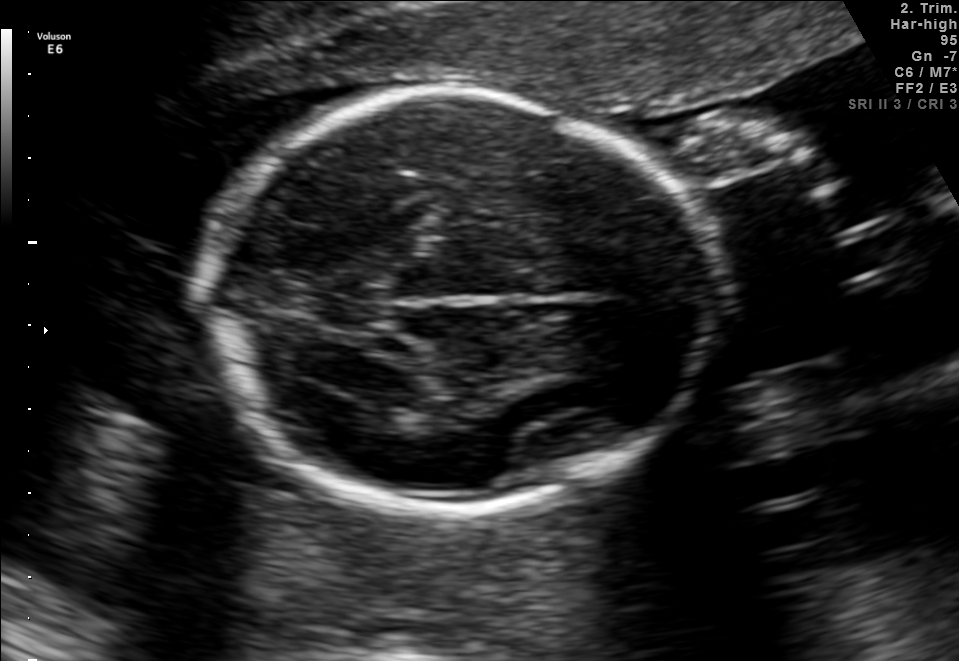
In this fetal brain, trans-thalamic plane, give the bounding box of the lateral ventricle.

[326,345,443,419]